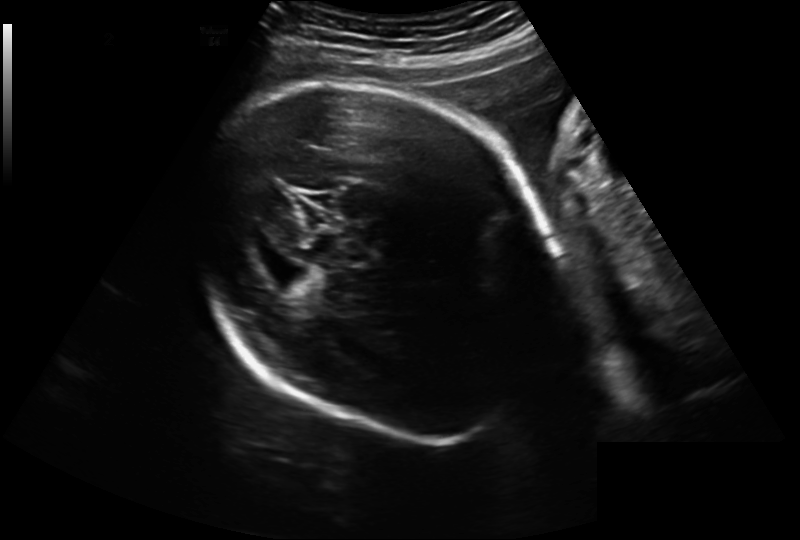
Estimate the fetal head circumference from this 2D ultrasound. Image width: 192.7 mm.

Head circumference: 280.5 mm.